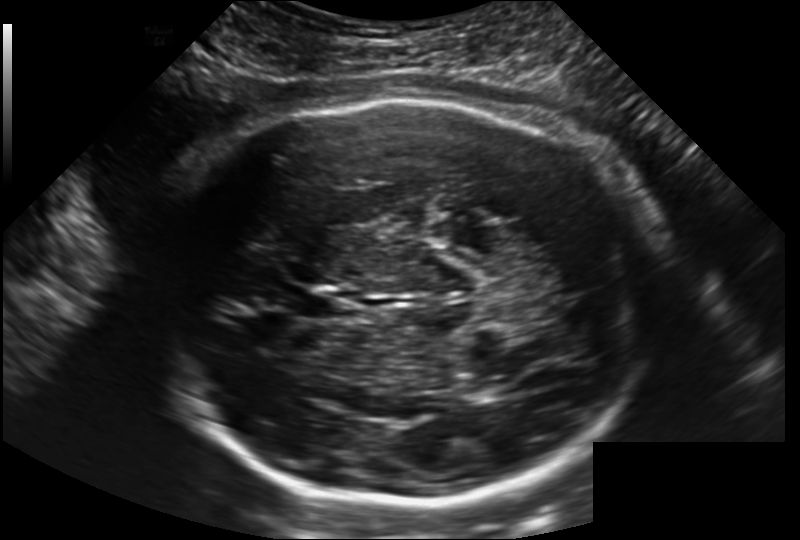
Measure the fetal head circumference shown in this ultrasound image. Image width: 161.6 mm.

Head circumference: 294.5 mm.